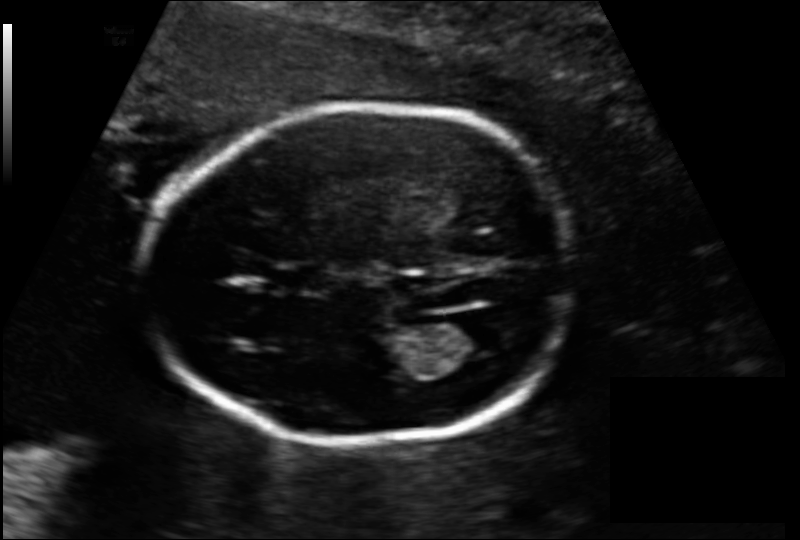
Fetal head ultrasound. Image width: 109.4 mm. Locate the fetal head and, if visible, the cavum septum pellucidum (CSP) and lateral ventricle (LV). Give bounding boxes as [x1,y1,x2,y2].

Head: [148,105,571,444]
CSP: [267,264,328,291]
Lateral ventricle: [435,304,510,364]